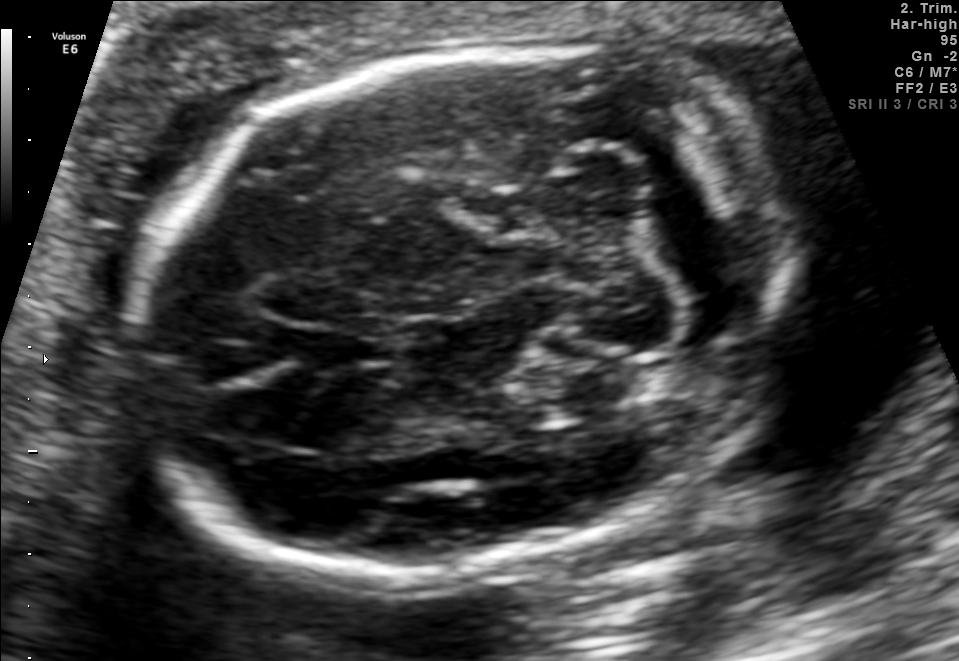
In this fetal brain, trans-cerebellum plane, give bounding boxes for the head outline, cavum septum pellucidum (CSP), and lateral ventricle (LV), where visible.

Head: [138,40,795,577]
CSP: [305,322,388,368]